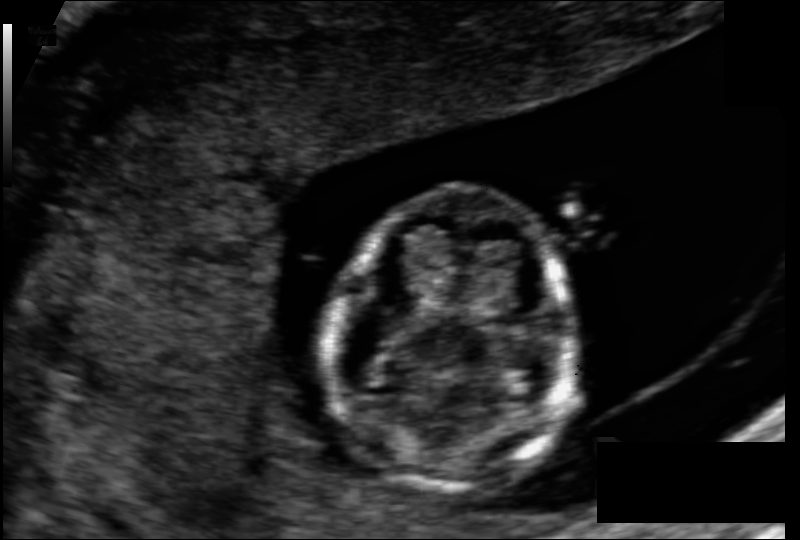
In this fetal head ultrasound, give bounding boxes for the head outline, cavum septum pellucidum (CSP), and lateral ventricle (LV), where visible. Image width: 77.7 mm.

Head: [329,190,570,493]